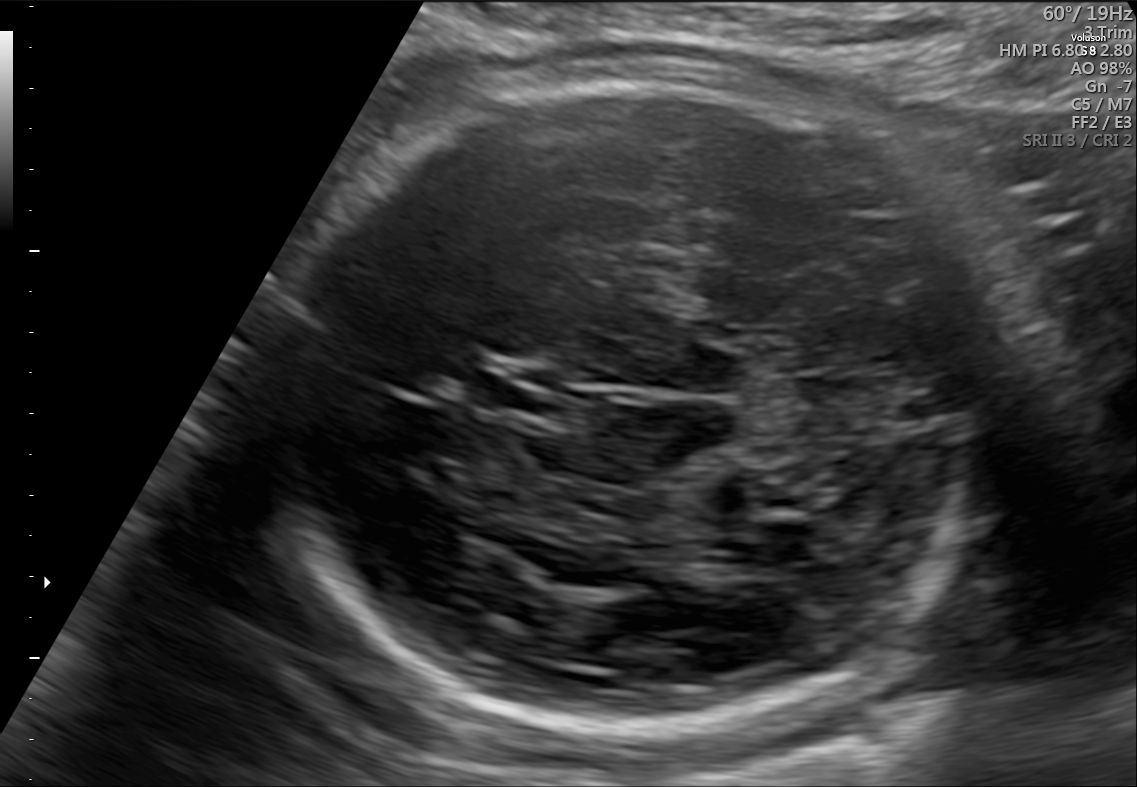
In this fetal brain, trans-cerebellum plane, give the bounding box of the cavum septum pellucidum.

[459,366,552,422]